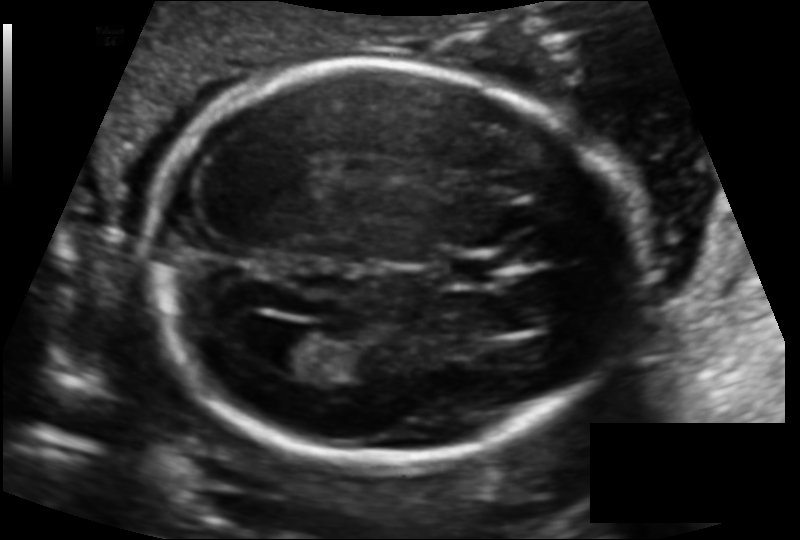
Fetal head ultrasound. Image width: 100.1 mm. Locate the fetal head.

Head: [147,63,631,466]